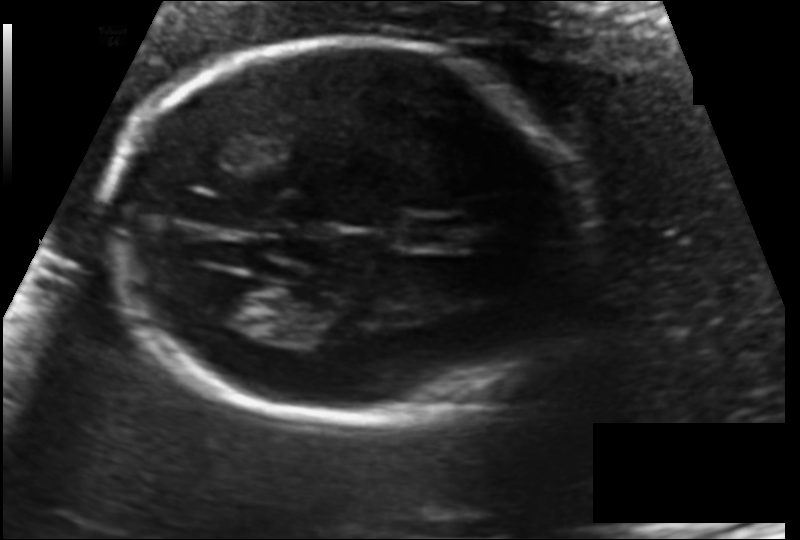
Estimate the fetal head circumference from this 2D ultrasound.

Head circumference: 170.2 mm (image width 97.9 mm).